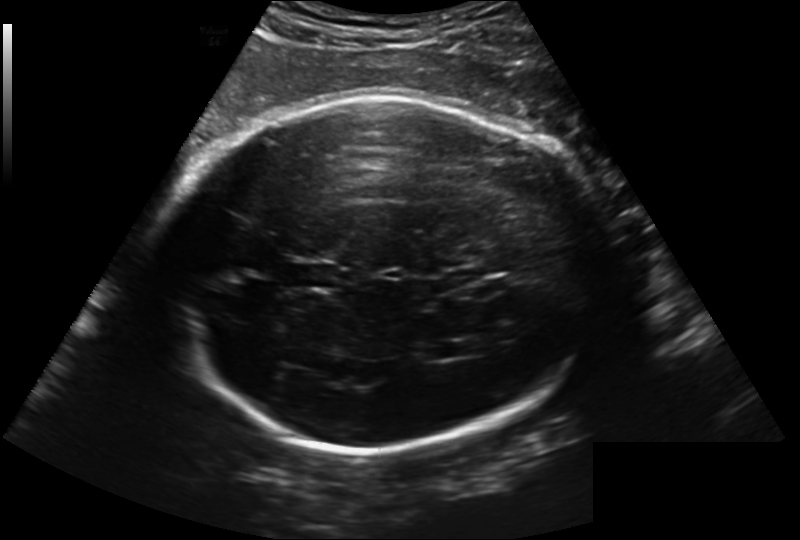
In this fetal head ultrasound, give the bounding box of the cavum septum pellucidum. Image width: 192.7 mm.

[287,261,338,291]